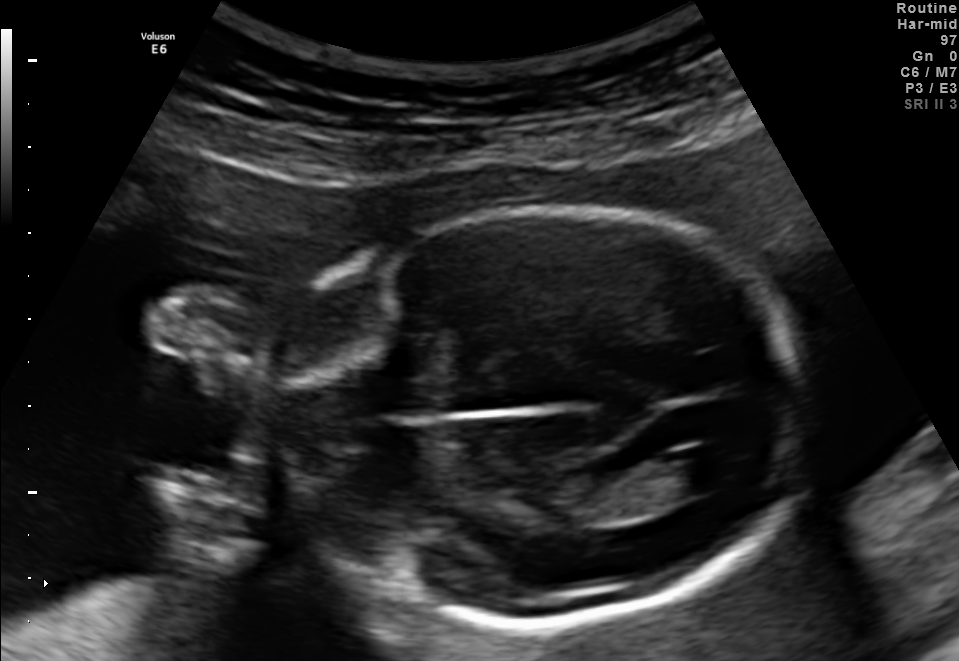
Fetal brain, trans-ventricular plane. Where is the lateral ventricle?

Lateral ventricle bounding box: [676,434,749,496]